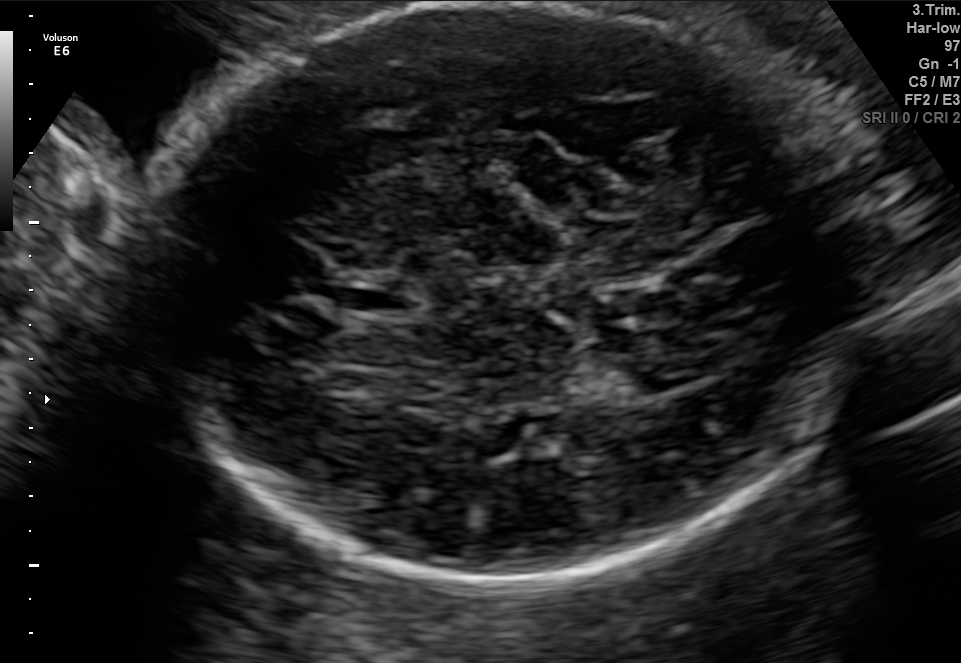
Fetal brain, trans-thalamic plane. Locate the lateral ventricle.

Lateral ventricle: [618,339,715,405]